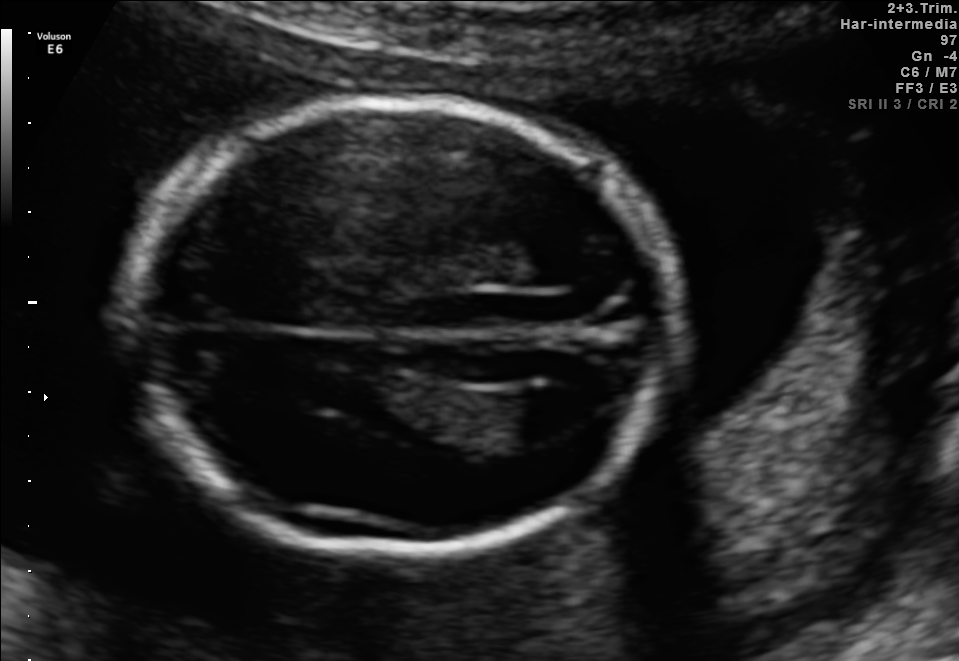
In this fetal brain, trans-ventricular plane, give bounding boxes for the head outline, cavum septum pellucidum (CSP), and lateral ventricle (LV), where visible.

Head: [106,90,699,567]
Lateral ventricle: [503,376,600,449]